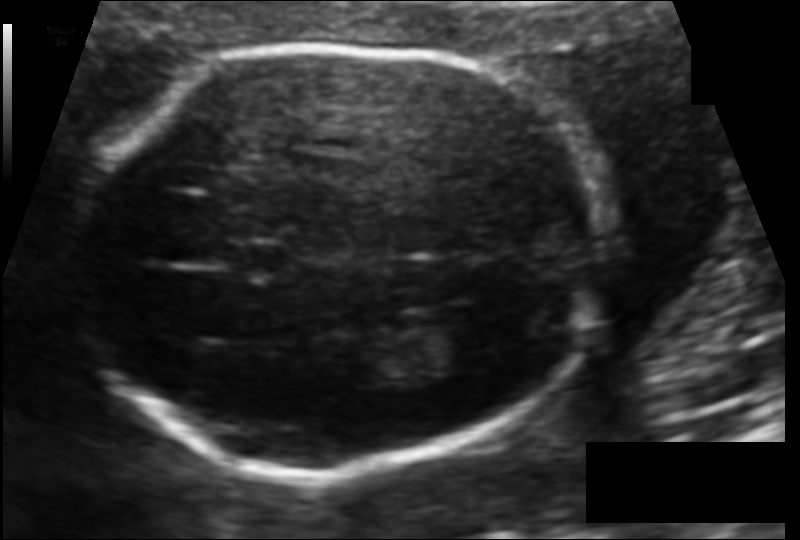
In this fetal head ultrasound, give bounding boxes for the head outline, cavum septum pellucidum (CSP), and lateral ventricle (LV), where visible. Image width: 86.3 mm.

Head: [72,47,606,472]
CSP: [230,244,293,277]
Lateral ventricle: [436,312,523,373]